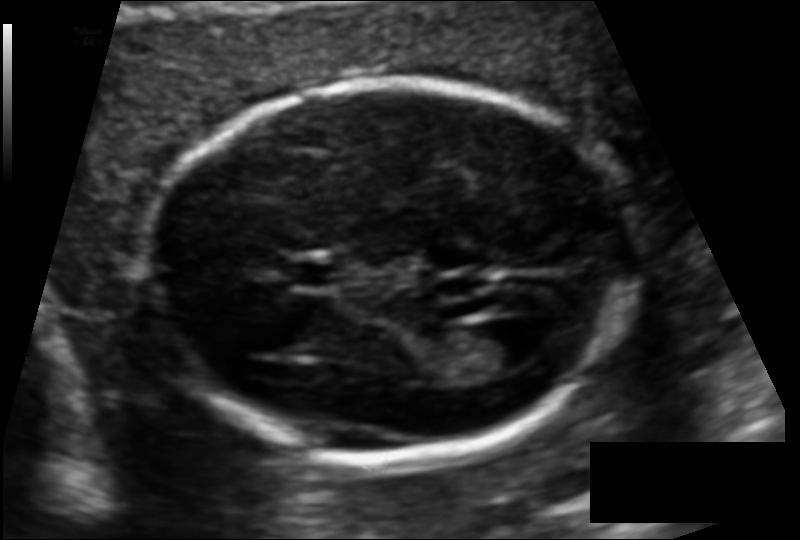
In this fetal head ultrasound, give the bounding box of the lateral ventricle. Image width: 88.0 mm.

[462,309,552,380]